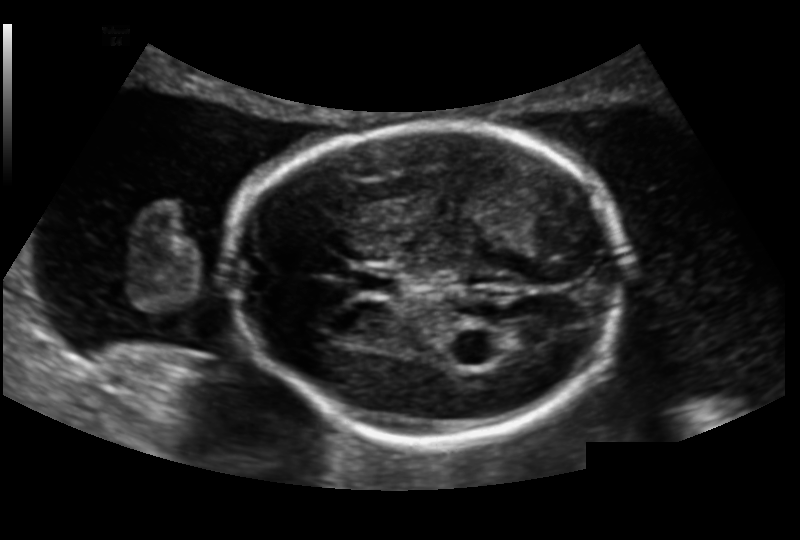
In this fetal head ultrasound, give the bounding box of the cavum septum pellucidum. Image width: 121.1 mm.

[352,268,402,297]